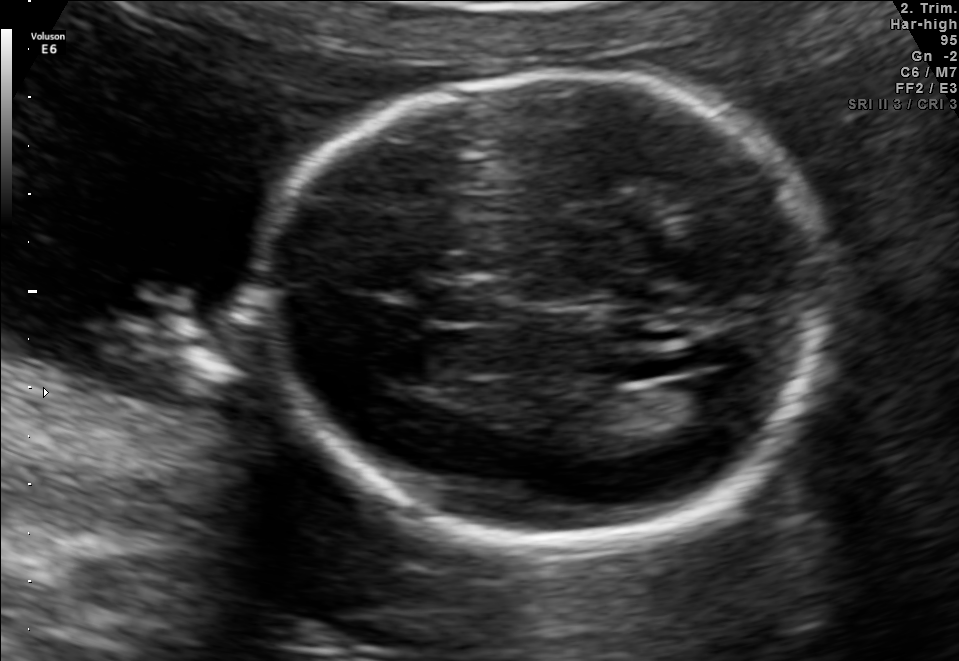
Fetal brain, trans-ventricular plane. Locate the lateral ventricle.

Lateral ventricle: [670,369,750,431]